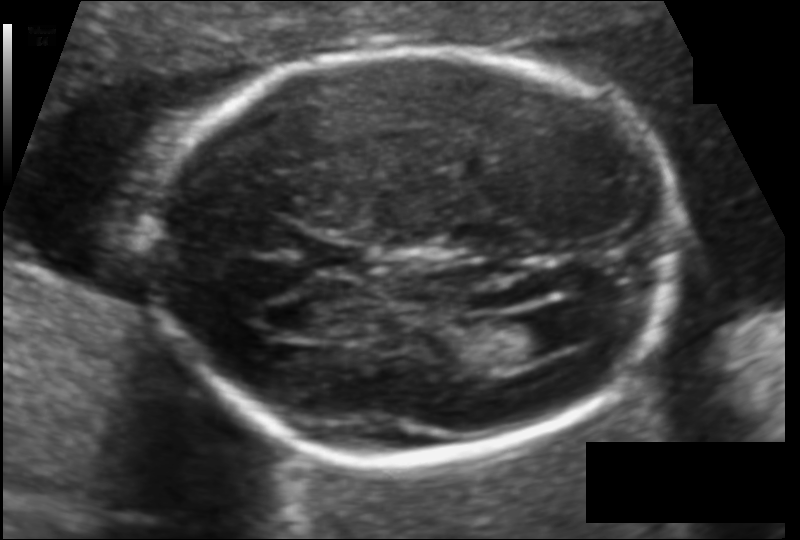
Fetal head ultrasound. Image width: 89.1 mm. Locate the fetal head and, if visible, the cavum septum pellucidum (CSP) and lateral ventricle (LV). Give bounding boxes as [x1,y1,x2,y2].

Head: [152,48,677,462]
CSP: [309,239,369,277]
Lateral ventricle: [491,304,572,370]